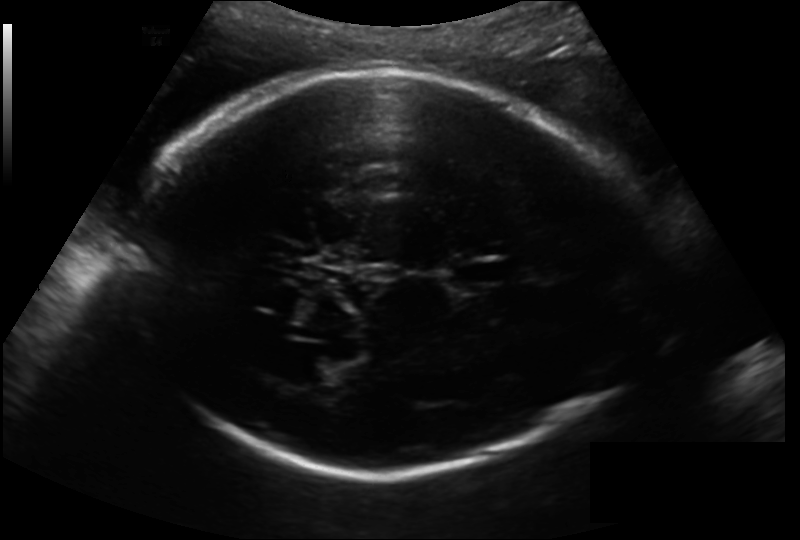
Fetal head ultrasound. Image width: 154.5 mm. Locate the fetal head and, if visible, the cavum septum pellucidum (CSP) and lateral ventricle (LV). Give bounding boxes as [x1,y1,x2,y2].

Head: [124,71,656,477]
CSP: [450,258,507,287]
Lateral ventricle: [290,355,342,385]